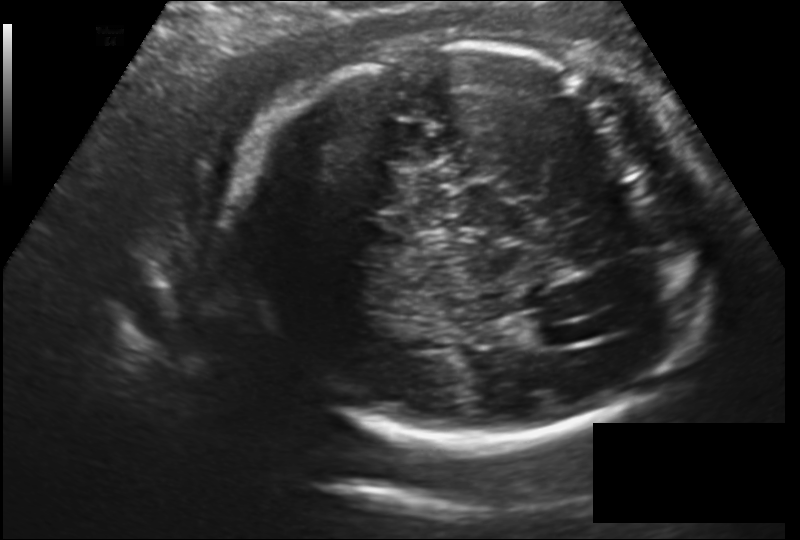
Fetal head ultrasound. Image width: 142.0 mm. Where is the lateral ventricle?

Lateral ventricle bounding box: [528,321,577,350]